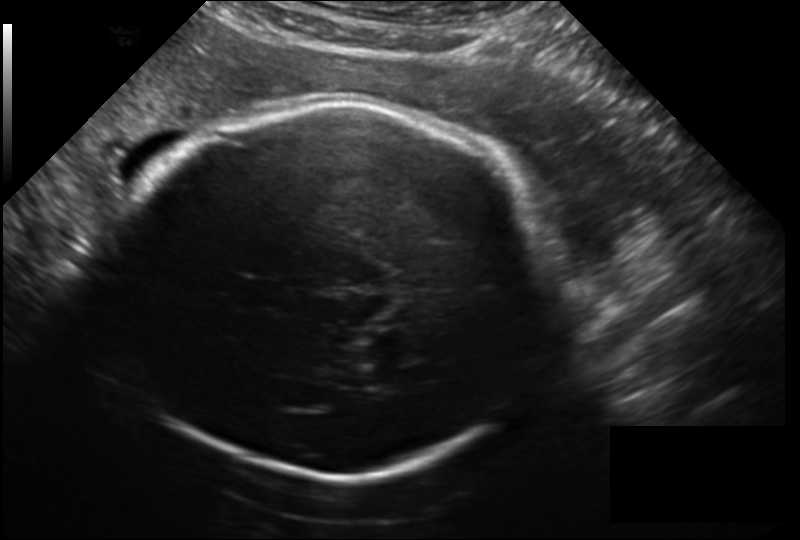
Measure the fetal head circumference shown in this ultrasound image. Image width: 167.3 mm.

Head circumference: 279.2 mm.